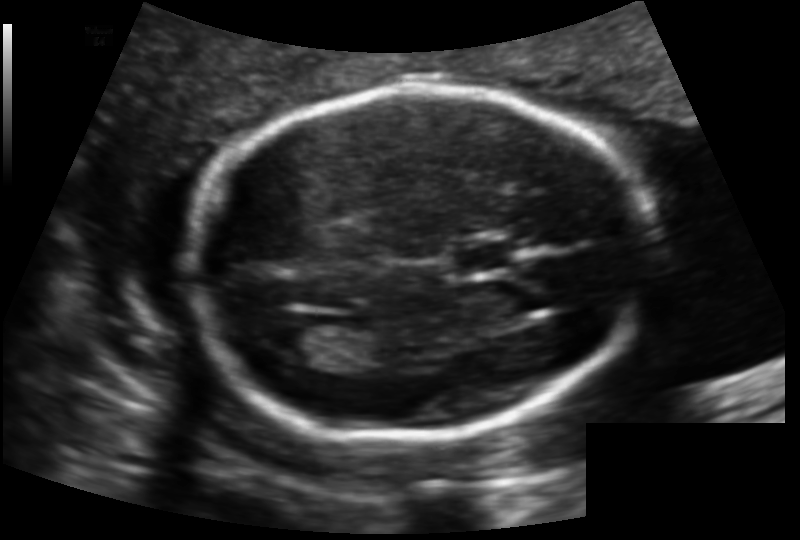
Measure the fetal head circumference shown in this ultrasound image. Image width: 103.4 mm.

Head circumference: 169.7 mm.